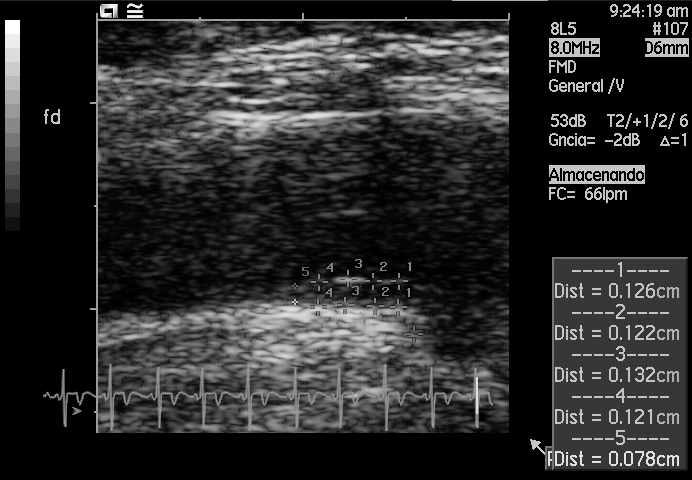
Identify the standard plane in this ultrasound image: fetal abdomen, fetal brain, fetal femur, fetal thorax, maternal cervix, or other. If it's fetal brain and one of the three standard brain planes (trans-thalamic, trans-cerebellum, trans-ventricular), name which.

Other